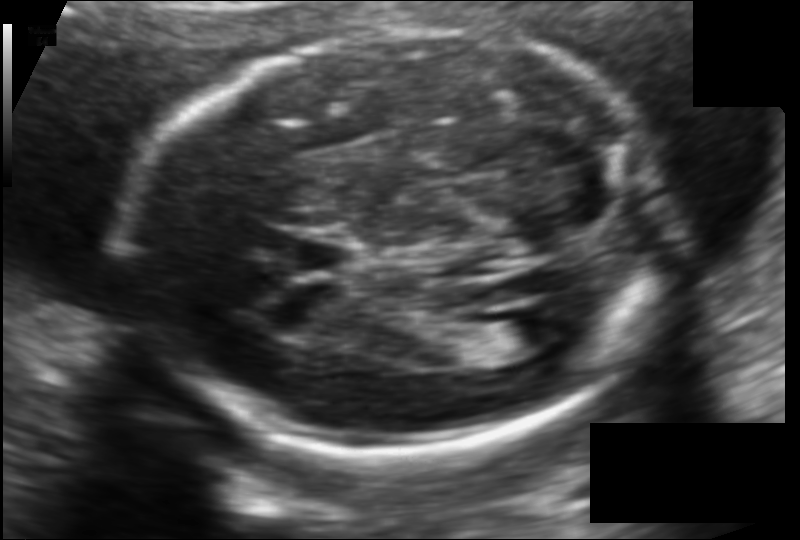
Fetal head ultrasound. Image width: 94.7 mm. Give [x1,y1,x2,y2] bounding boxes for each visible structure among: fetal head, CSP, LV.

Head: [131,32,666,457]
CSP: [290,232,358,278]
Lateral ventricle: [482,305,568,363]